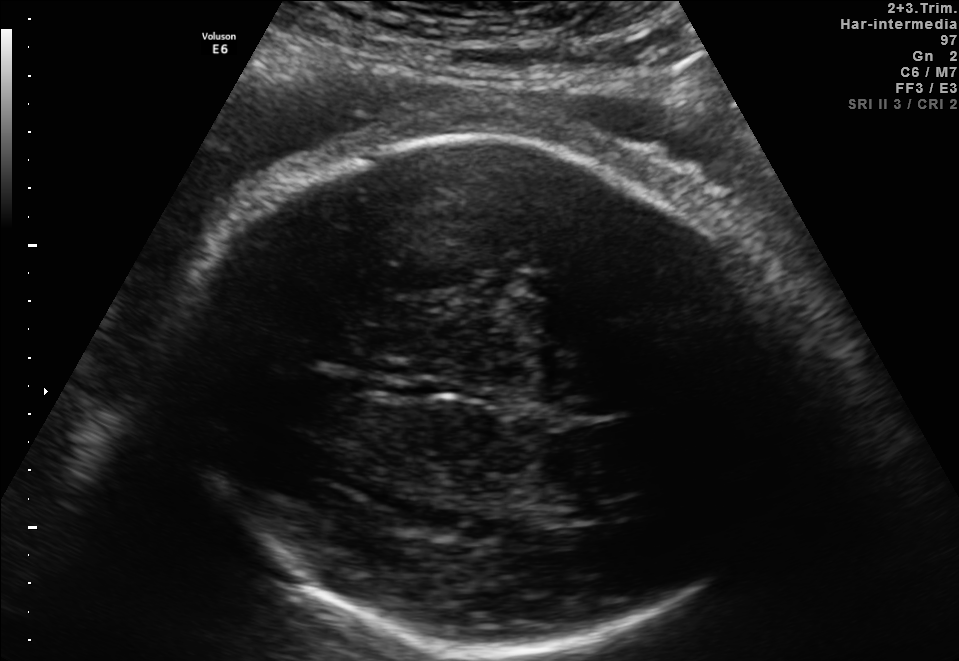
Fetal brain, trans-thalamic plane. Give [x1,y1,x2,y2] bounding boxes for each visible structure among: fetal head, CSP, LV.

Head: [178,136,791,651]